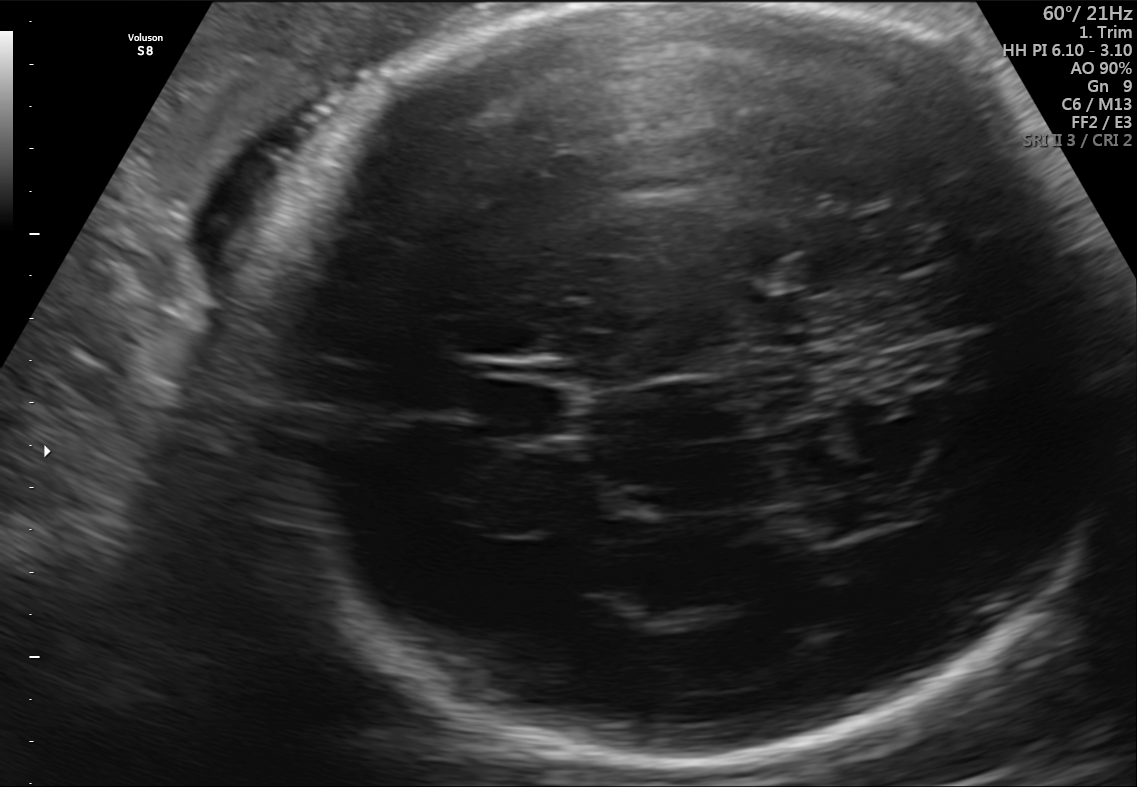
Fetal brain, trans-thalamic plane. Locate the fetal head and, if visible, the cavum septum pellucidum (CSP) and lateral ventricle (LV). Give bounding boxes as [x1,y1,x2,y2].

Head: [260,10,1105,780]
CSP: [486,383,581,436]
Lateral ventricle: [798,489,889,547]